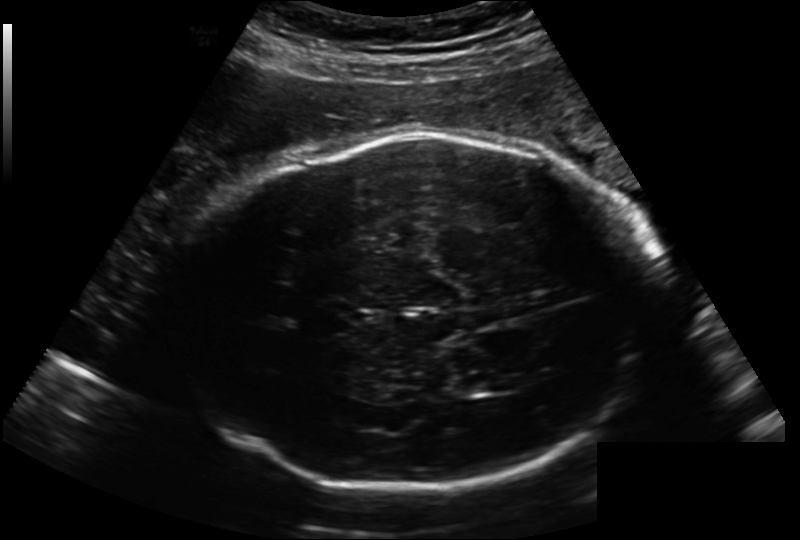
What is the fetal head circumference? Image width is 177.3 mm.

299.8 mm